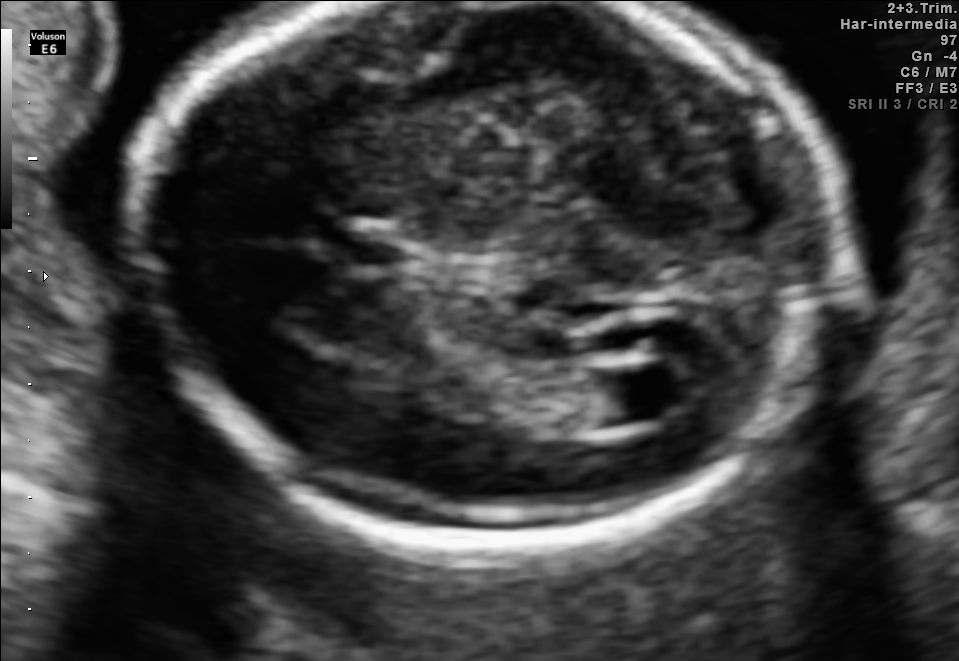
In this fetal brain, trans-ventricular plane, give the bounding box of the cavum septum pellucidum.

[349,237,407,269]